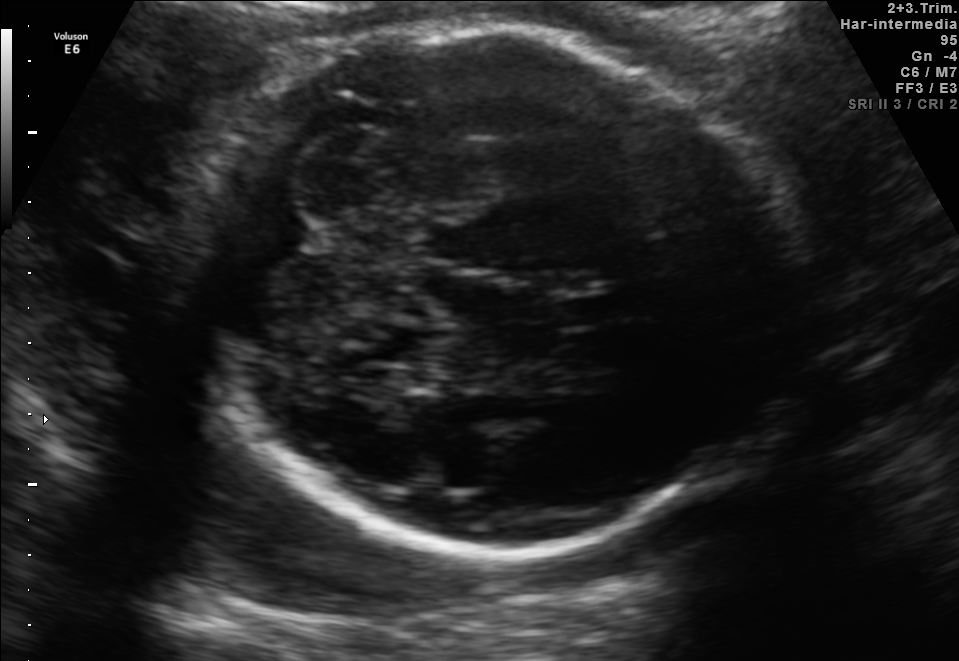
Fetal brain, trans-cerebellum plane. Locate the fetal head.

Head: [182,24,789,547]